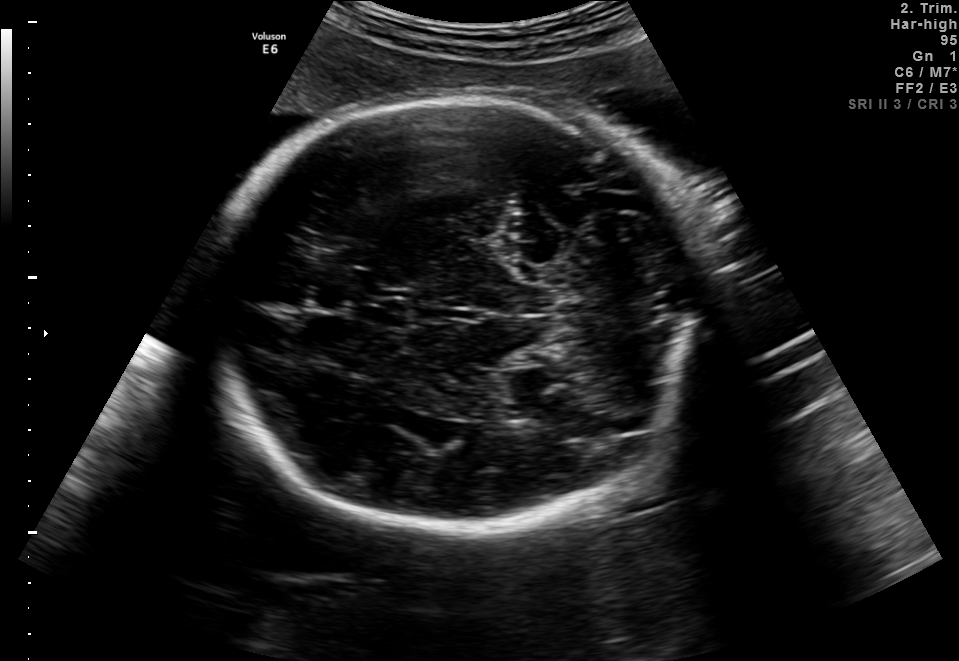
Fetal brain, trans-thalamic plane. Locate the fetal head and, if visible, the cavum septum pellucidum (CSP) and lateral ventricle (LV). Give bounding boxes as [x1,y1,x2,y2].

Head: [204,97,693,536]
CSP: [366,301,408,327]